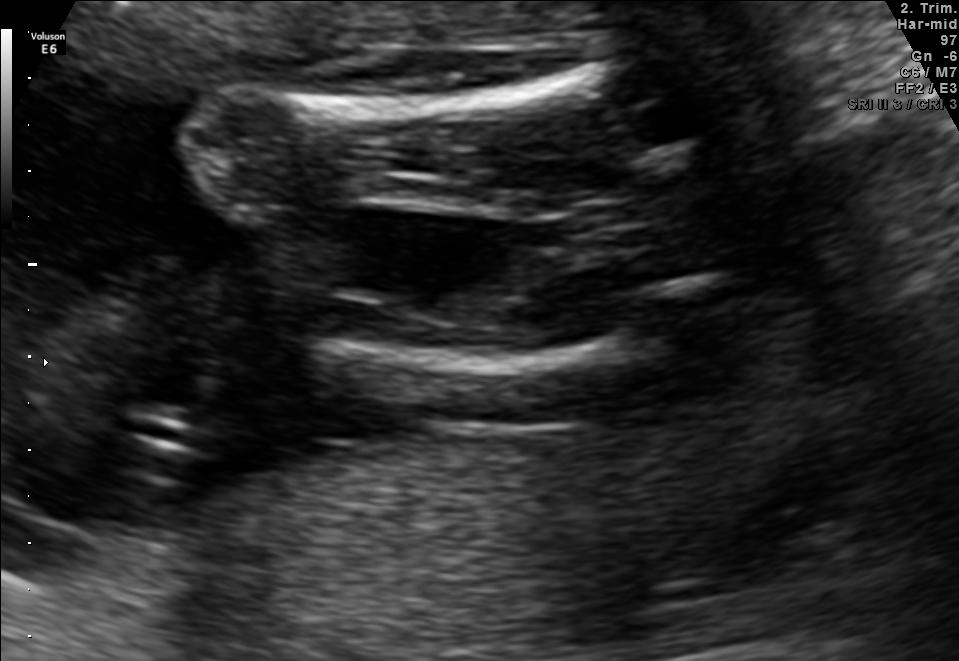
This is a 2D ultrasound frame. Does it show fetal abdomen, fetal brain, fetal femur, fetal thorax, maternal cervix, or other? If it's fetal brain and one of the three standard brain planes (trans-thalamic, trans-cerebellum, trans-ventricular), name which.

Fetal femur